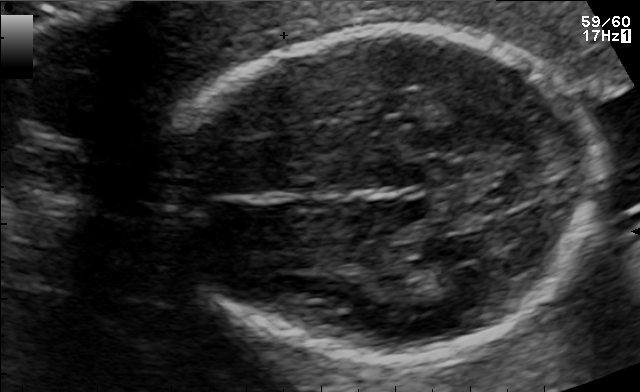
Identify the standard plane in this ultrasound image: fetal abdomen, fetal brain, fetal femur, fetal thorax, maternal cervix, or other. If it's fetal brain and one of the three standard brain planes (trans-thalamic, trans-cerebellum, trans-ventricular), name which.

Fetal brain (trans-thalamic plane)